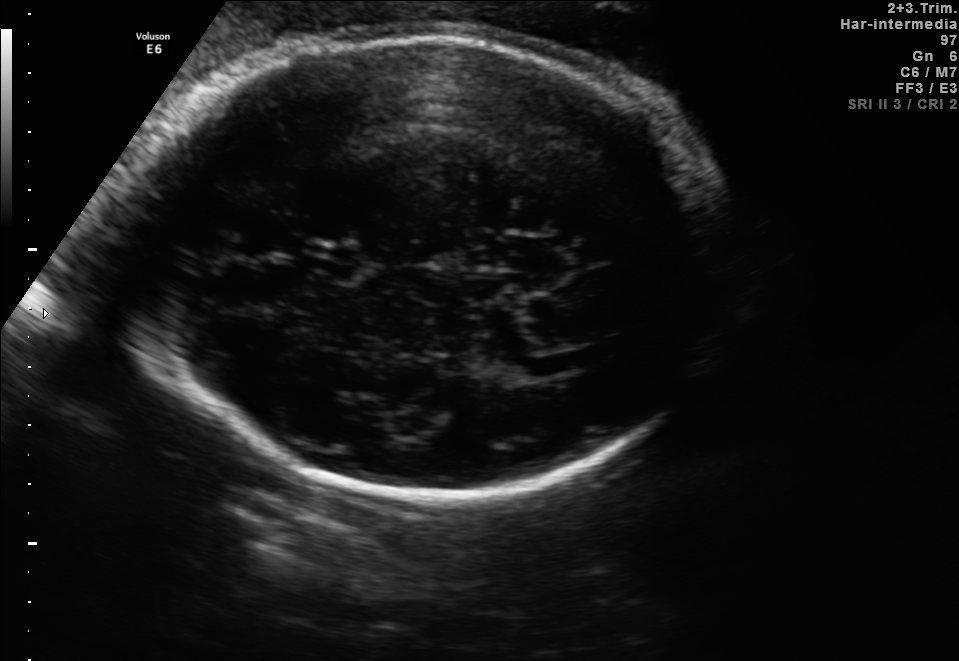
Fetal brain, trans-thalamic plane. Locate the lateral ventricle.

Lateral ventricle: [555,334,627,377]